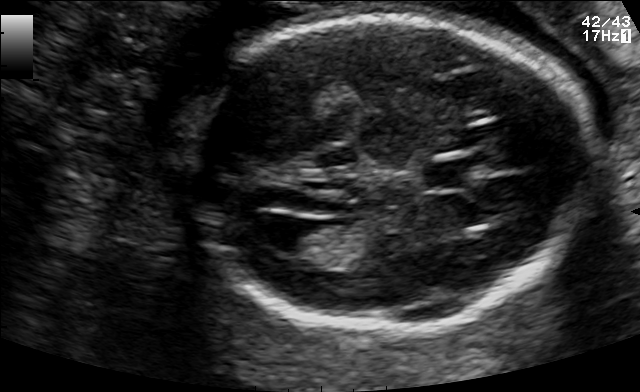
This is a 2D ultrasound frame. Does it show fetal abdomen, fetal brain, fetal femur, fetal thorax, maternal cervix, or other? If it's fetal brain and one of the three standard brain planes (trans-thalamic, trans-cerebellum, trans-ventricular), name which.

Fetal brain (trans-ventricular plane)